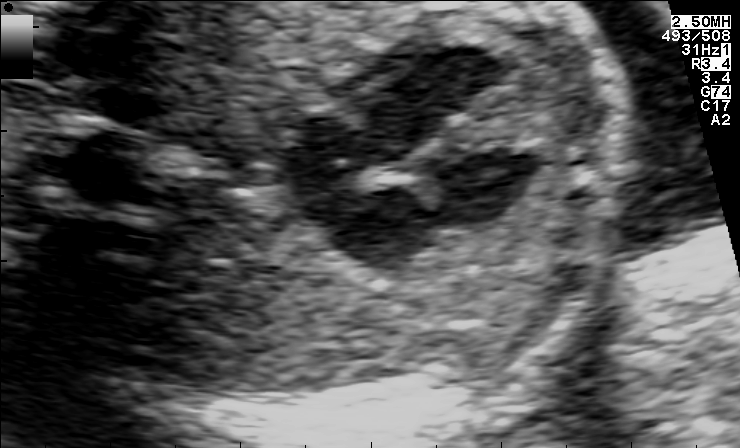
Identify the standard plane in this ultrasound image: fetal abdomen, fetal brain, fetal femur, fetal thorax, maternal cervix, or other. If it's fetal brain and one of the three standard brain planes (trans-thalamic, trans-cerebellum, trans-ventricular), name which.

Fetal thorax